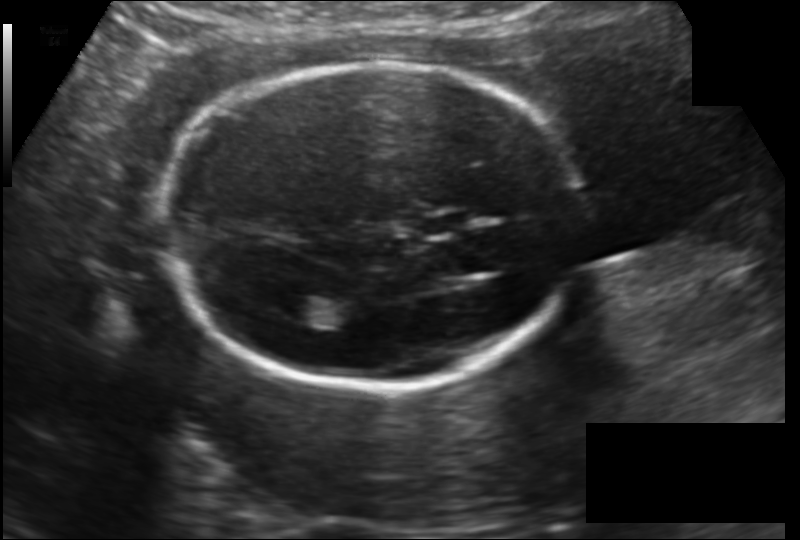
Fetal head ultrasound. Image width: 118.1 mm. Where is the cavum septum pellucidum?

CSP bounding box: [413,206,475,243]